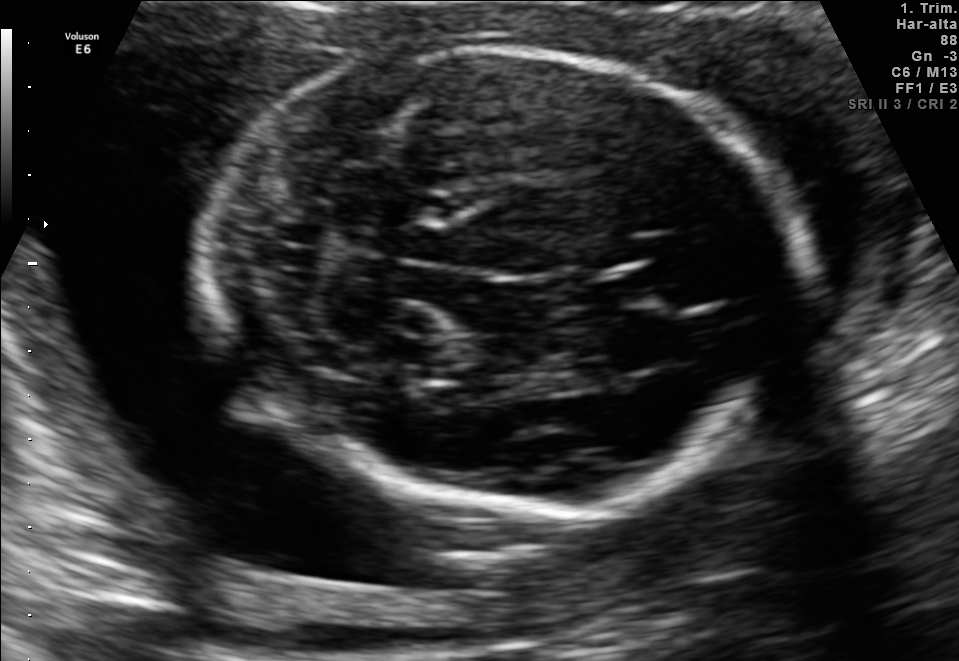
Fetal brain, trans-cerebellum plane. Where is the cavum septum pellucidum?

CSP bounding box: [587,262,666,312]